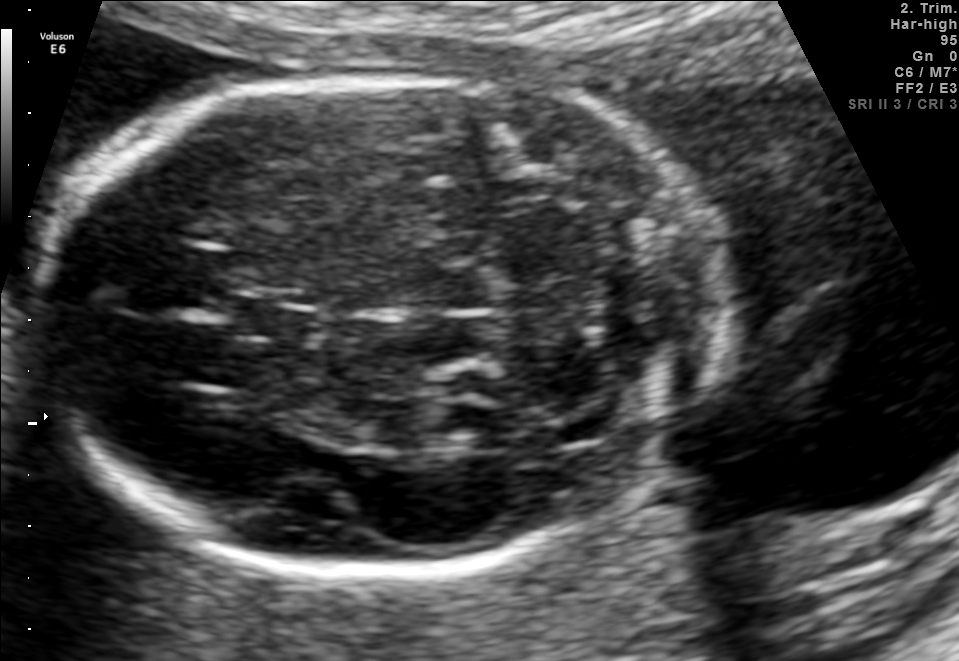
Fetal brain, trans-cerebellum plane. Where is the fetal head?

Head bounding box: [37,71,728,574]